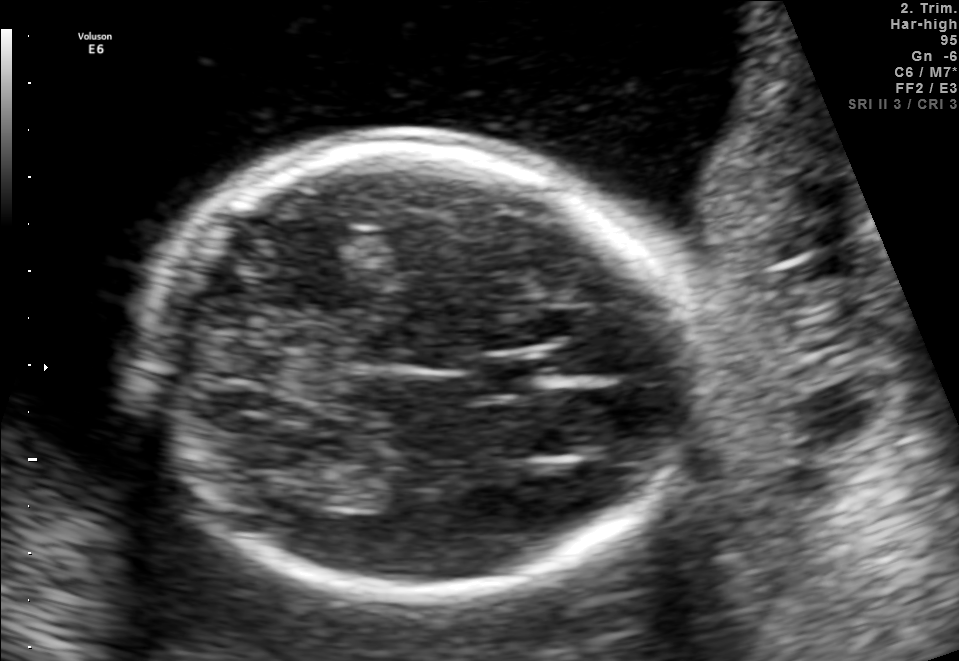
Fetal brain, trans-thalamic plane. Locate the cavum septum pellucidum.

CSP: [471,355,545,396]